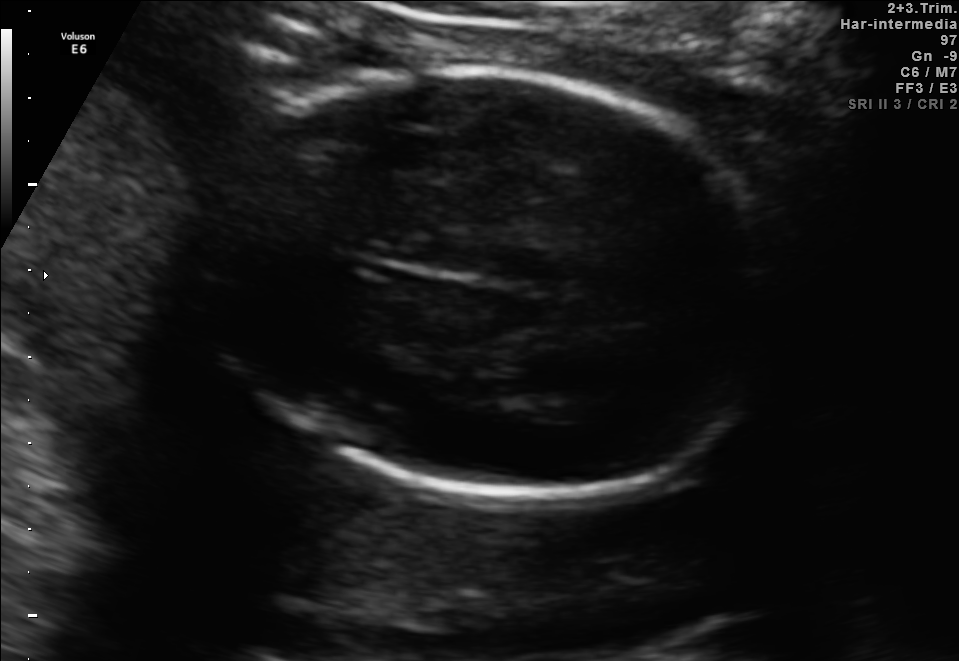
Fetal brain, trans-thalamic plane. Give [x1,y1,x2,y2] bounding boxes for each visible structure among: fetal head, CSP, LV.

Head: [203,70,782,497]